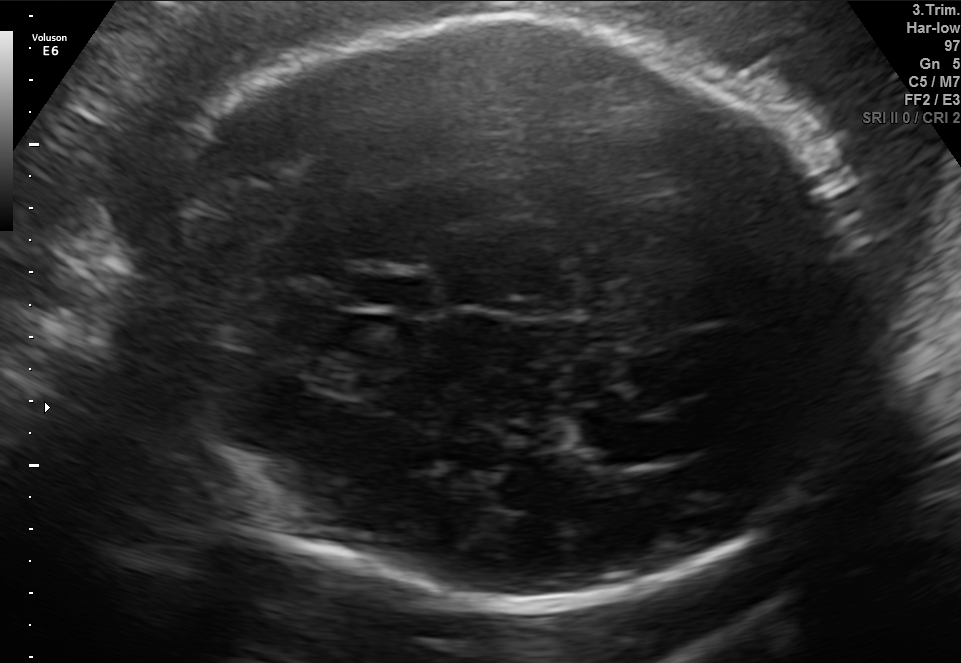
Fetal brain, trans-thalamic plane. Locate the cavum septum pellucidum.

CSP: [356,274,431,312]